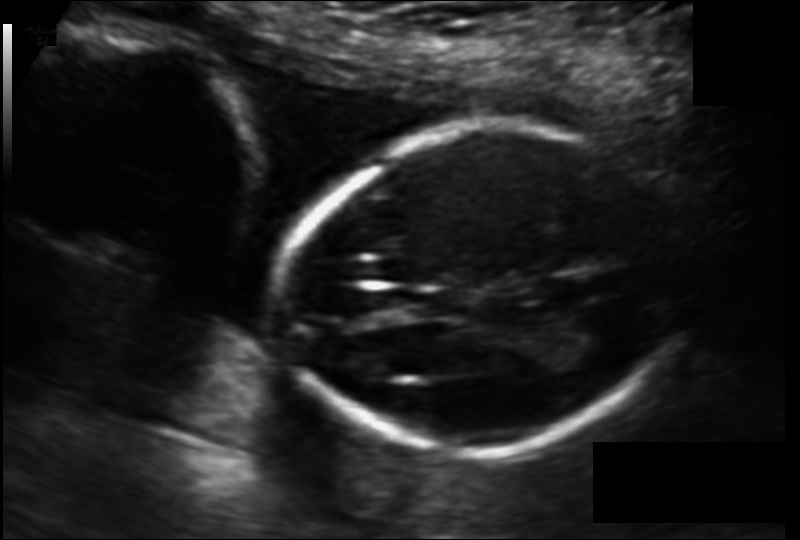
From this fetal ultrasound, estimate the head circumference (image width 102.9 mm).

Head circumference: 156.4 mm.